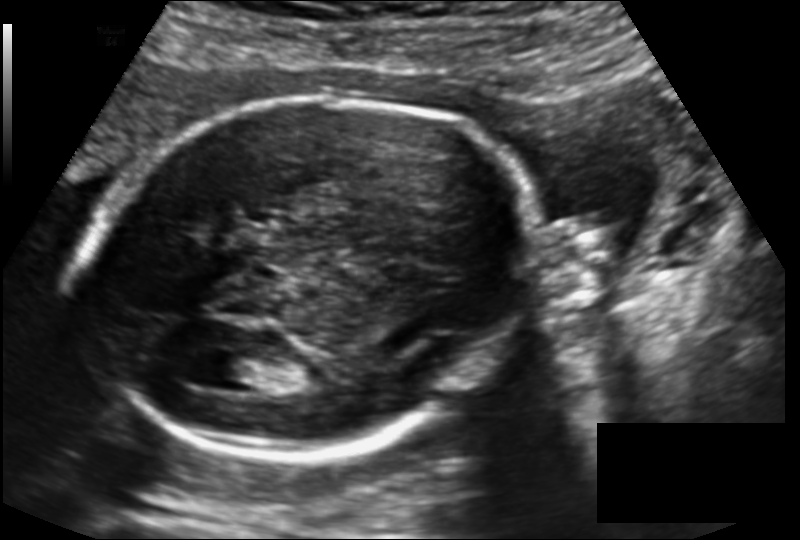
Fetal head ultrasound. Image width: 114.3 mm. Locate the lateral ventricle.

Lateral ventricle: [205,350,269,389]